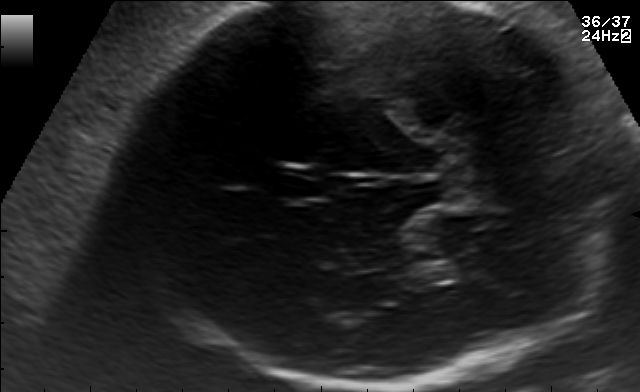
Fetal brain, trans-thalamic plane. Where is the cavum septum pellucidum?

CSP bounding box: [273,168,329,198]